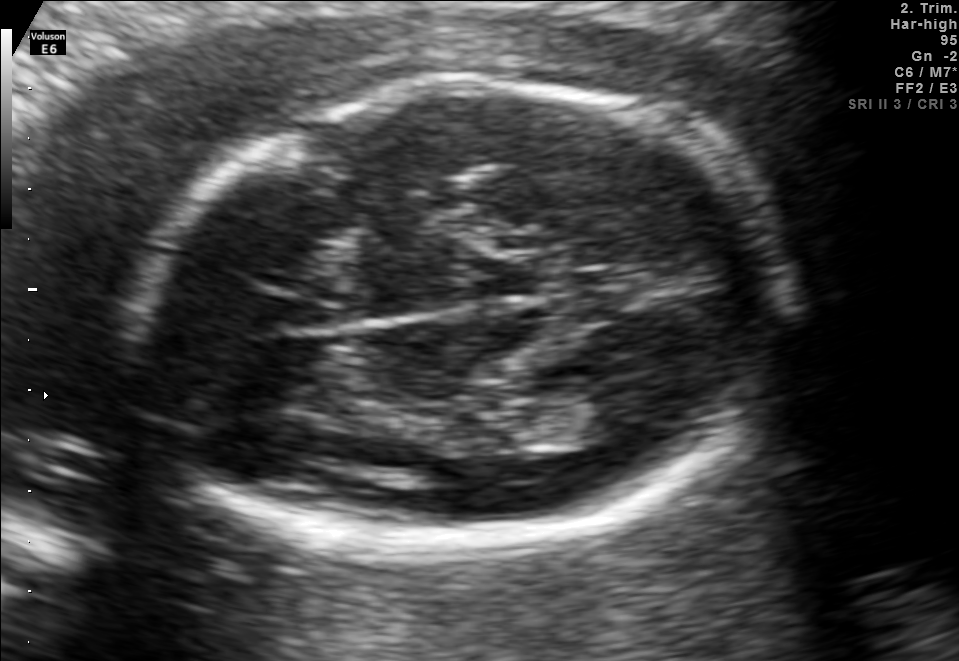
In this fetal brain, trans-thalamic plane, give the bounding box of the lateral ventricle.

[551,384,639,448]